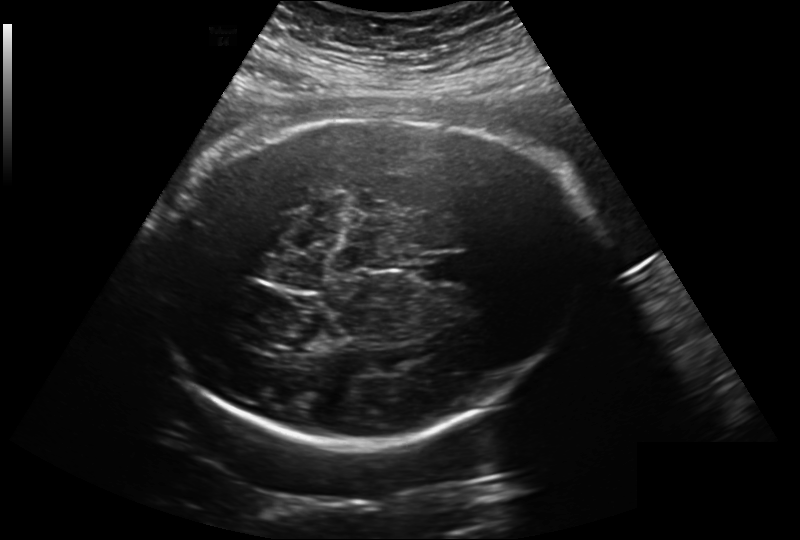
What is the fetal head circumference? Image width is 208.0 mm.

323.3 mm